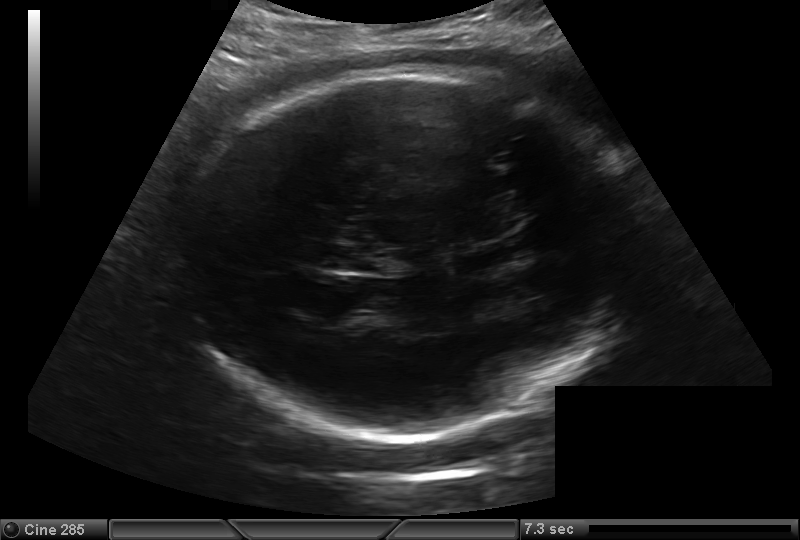
Estimate the fetal head circumference from this 2D ultrasound.

Head circumference: 288.9 mm (image width 173.2 mm).